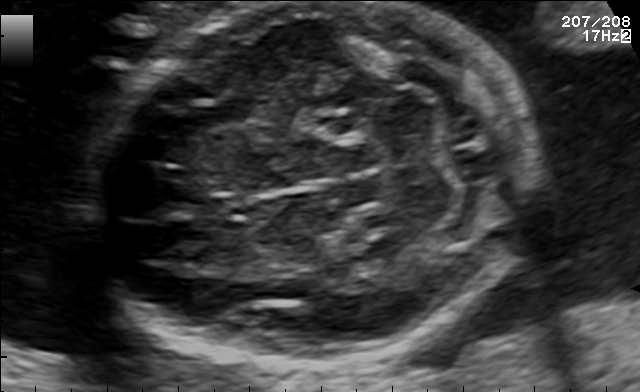
Fetal brain, trans-cerebellum plane. Locate the fetal head and, if visible, the cavum septum pellucidum (CSP) and lateral ventricle (LV). Give bounding boxes as [x1,y1,x2,y2].

Head: [94,2,523,364]